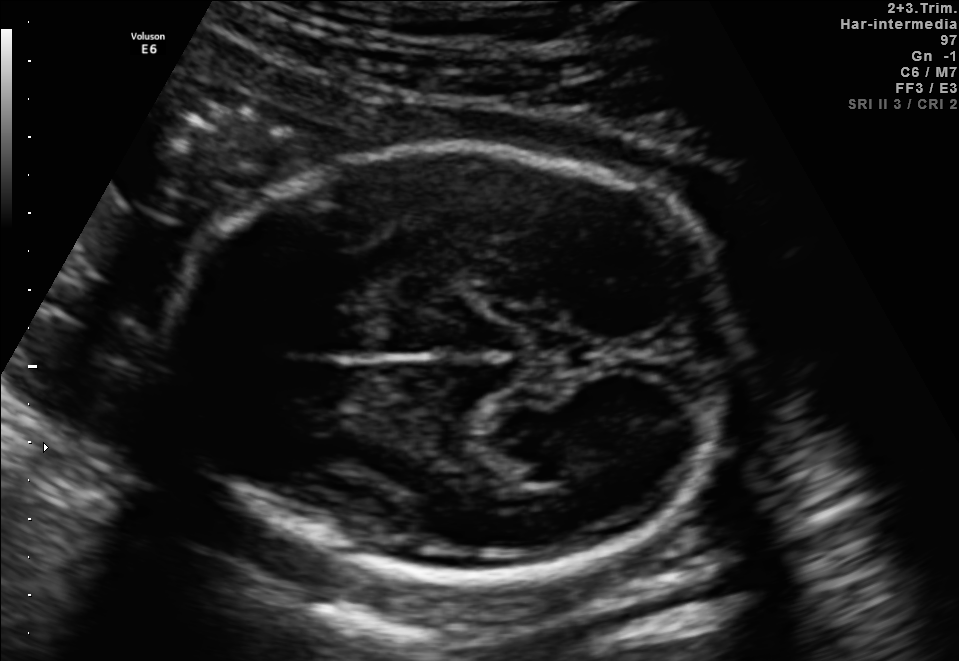
In this fetal brain, trans-thalamic plane, give the bounding box of the lateral ventricle.

[488,425,608,491]